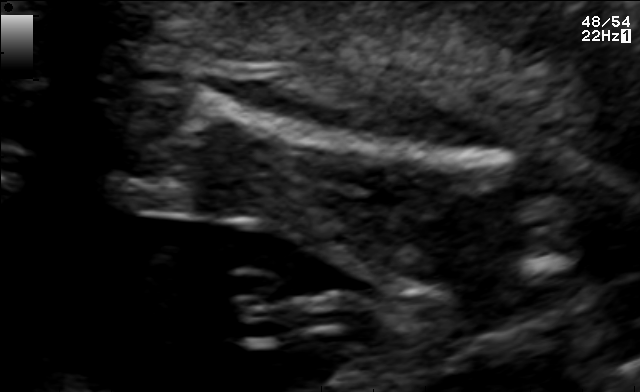
Identify the standard plane in this ultrasound image: fetal abdomen, fetal brain, fetal femur, fetal thorax, maternal cervix, or other. If it's fetal brain and one of the three standard brain planes (trans-thalamic, trans-cerebellum, trans-ventricular), name which.

Fetal femur